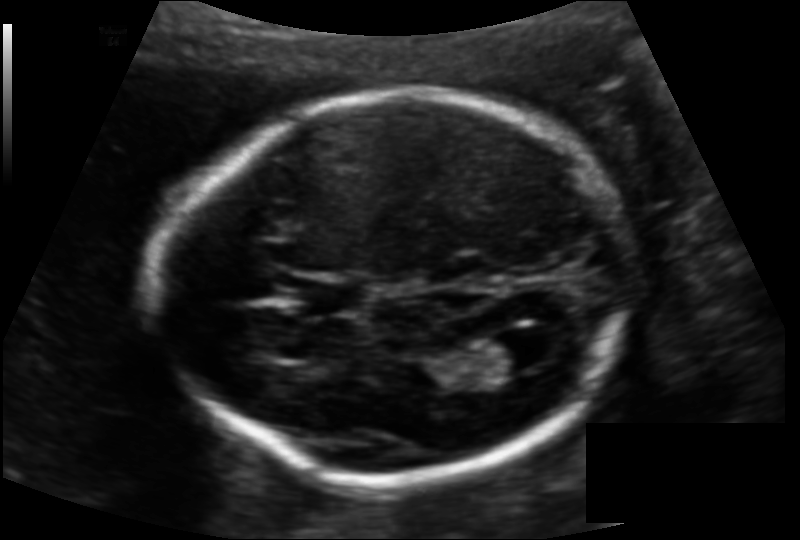
In this fetal head ultrasound, give the bounding box of the lateral ventricle. Image width: 102.7 mm.

[471,327,546,383]